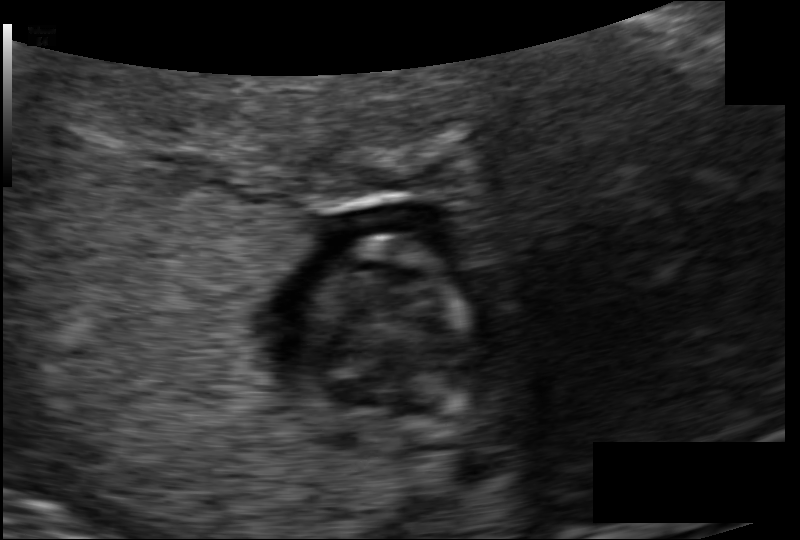
Fetal head ultrasound. Image width: 78.7 mm. Where is the fetal head?

Head bounding box: [306,237,467,432]